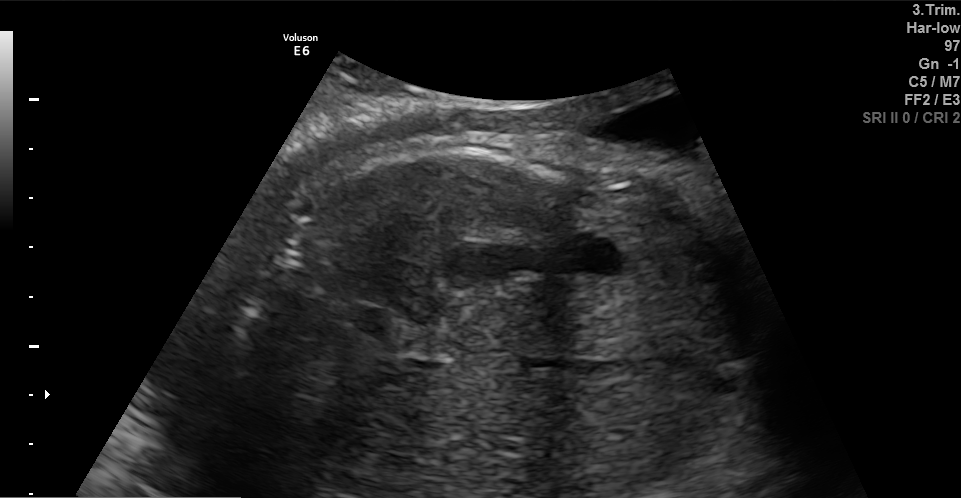
Identify the standard plane in this ultrasound image: fetal abdomen, fetal brain, fetal femur, fetal thorax, maternal cervix, or other. If it's fetal brain and one of the three standard brain planes (trans-thalamic, trans-cerebellum, trans-ventricular), name which.

Other